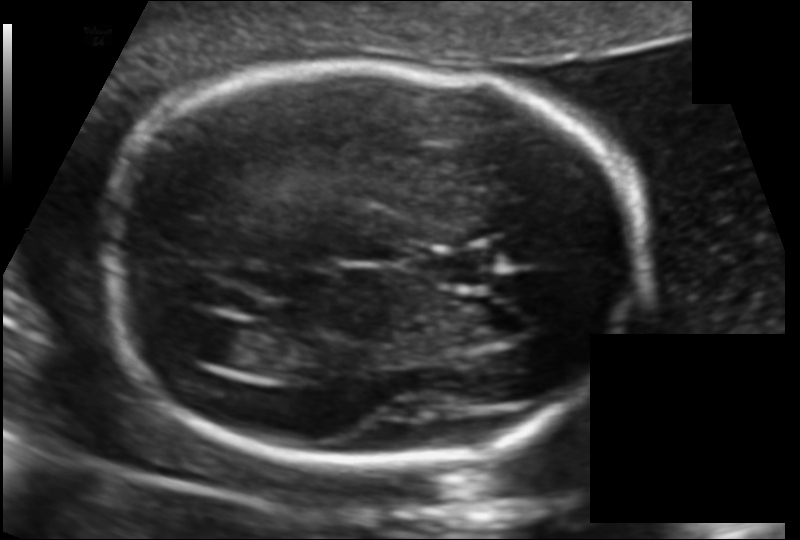
Fetal head ultrasound. Image width: 93.9 mm. Where is the fetal head?

Head bounding box: [97,65,645,461]